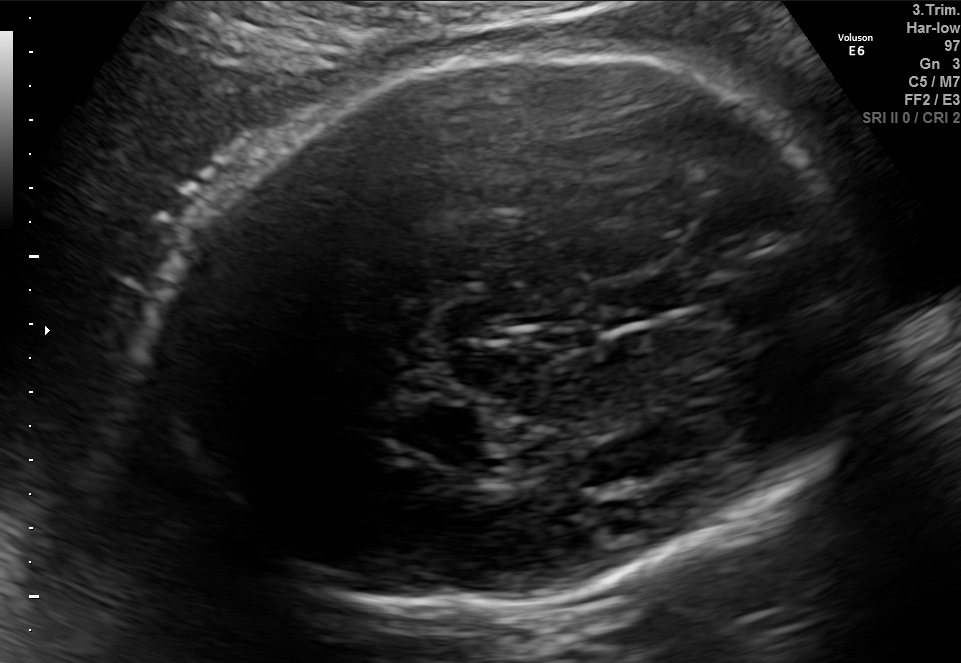
In this fetal brain, trans-thalamic plane, give the bounding box of the fetal head.

[150,48,863,607]